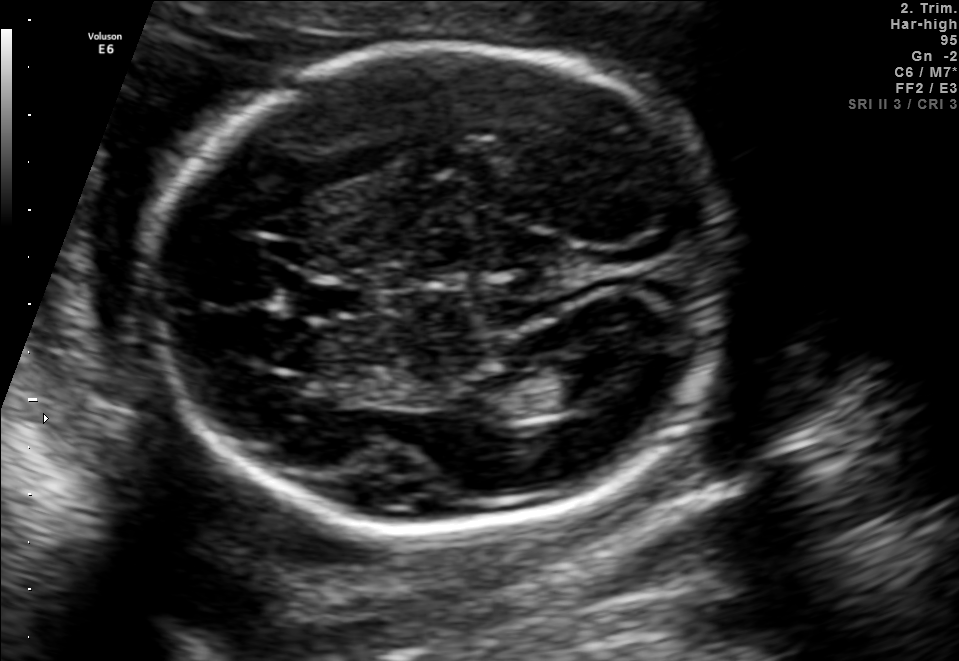
In this fetal brain, trans-ventricular plane, give the bounding box of the fetal head.

[135,37,742,540]